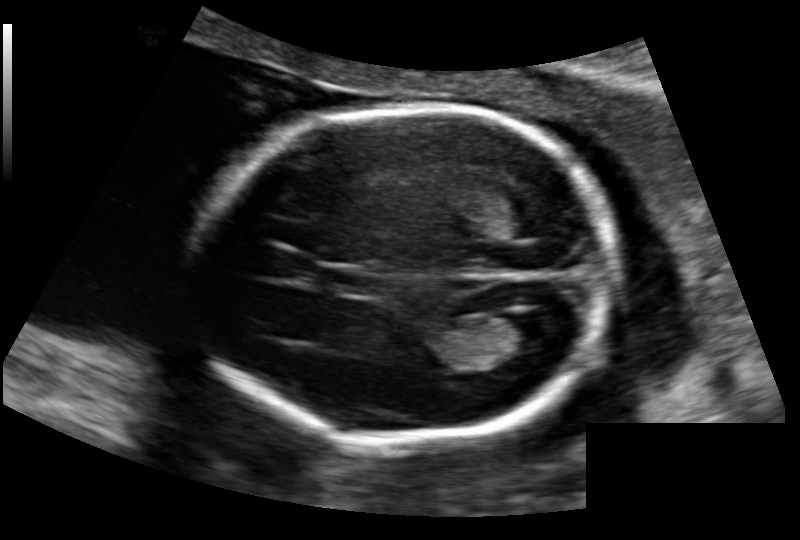
What is the fetal head circumference? Image width is 108.9 mm.

167.1 mm